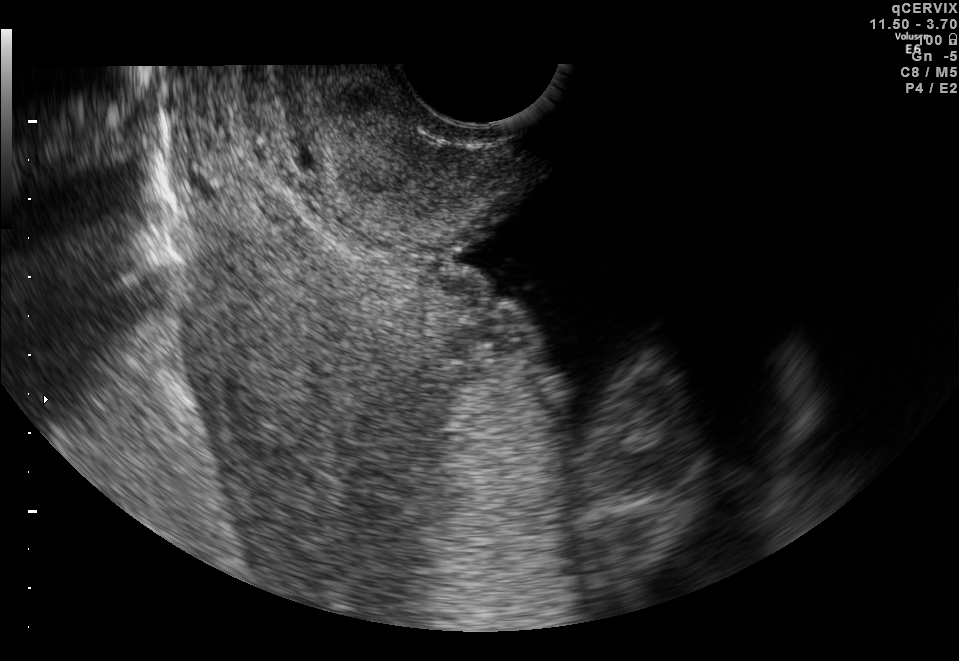
Which standard ultrasound plane is shown: fetal abdomen, fetal brain, fetal femur, fetal thorax, maternal cervix, or other? If it's fetal brain and one of the three standard brain planes (trans-thalamic, trans-cerebellum, trans-ventricular), name which.

Maternal cervix